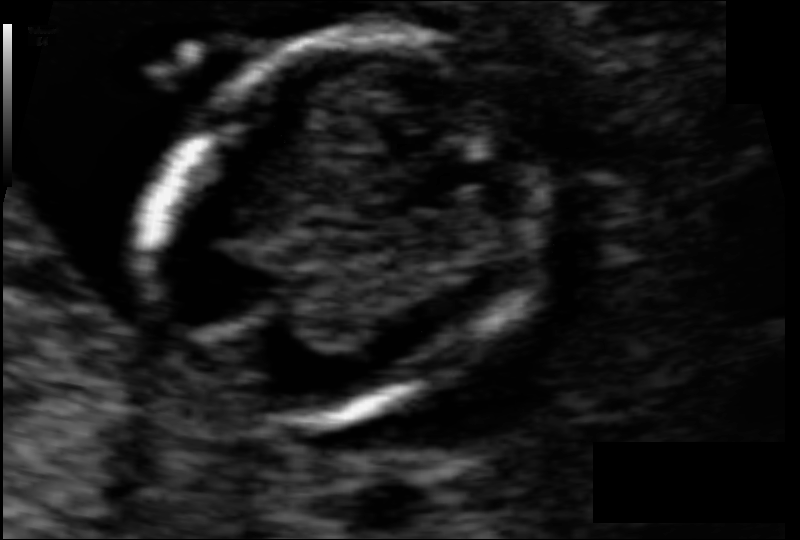
Fetal head ultrasound. Image width: 48.5 mm. Locate the fetal head.

Head: [148,37,539,418]